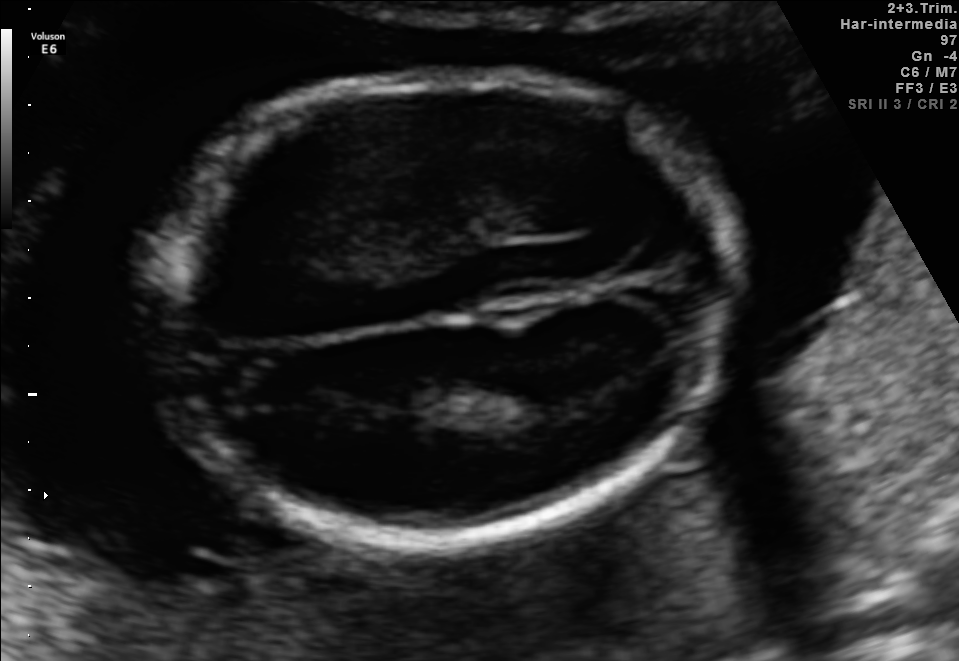
In this fetal brain, trans-thalamic plane, give the bounding box of the fetal head.

[150,76,735,547]